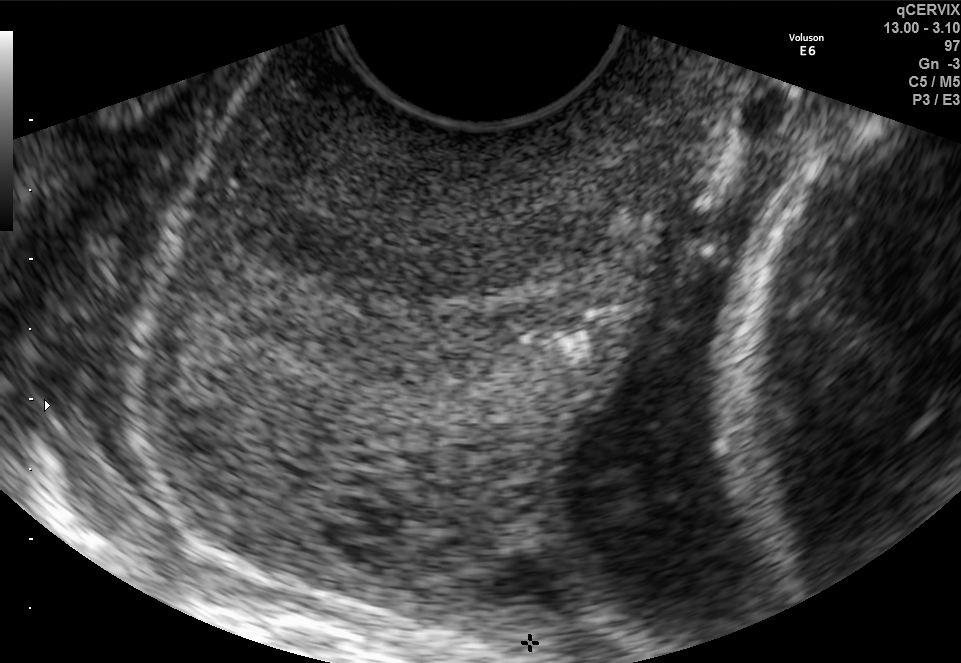
Classify this ultrasound image as one of these — fetal abdomen, fetal brain, fetal femur, fetal thorax, maternal cervix, or other. If it's fetal brain and one of the three standard brain planes (trans-thalamic, trans-cerebellum, trans-ventricular), name which.

Maternal cervix